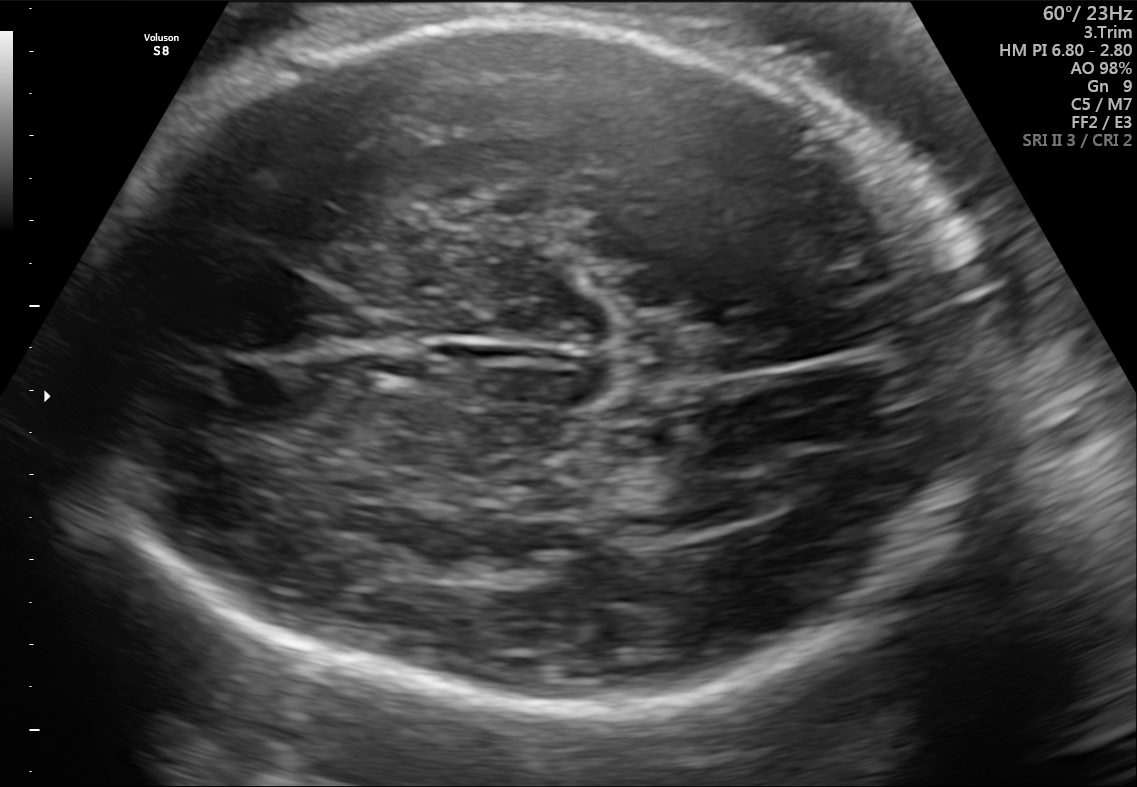
This is a 2D ultrasound frame. Does it show fetal abdomen, fetal brain, fetal femur, fetal thorax, maternal cervix, or other? If it's fetal brain and one of the three standard brain planes (trans-thalamic, trans-cerebellum, trans-ventricular), name which.

Fetal brain (trans-thalamic plane)